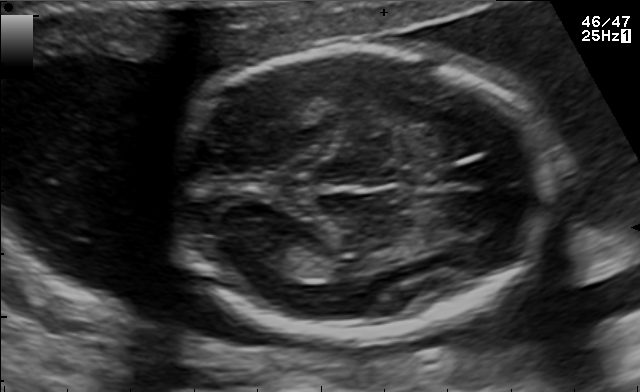
Fetal brain, trans-thalamic plane. Locate the lateral ventricle.

Lateral ventricle: [231,223,309,278]